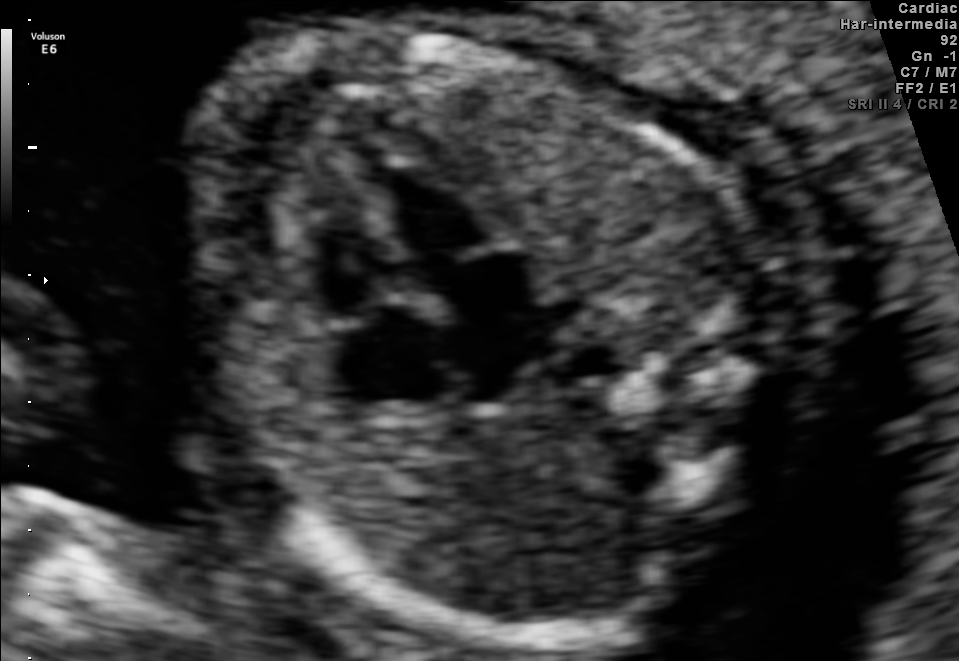
This is a 2D ultrasound frame. Does it show fetal abdomen, fetal brain, fetal femur, fetal thorax, maternal cervix, or other? If it's fetal brain and one of the three standard brain planes (trans-thalamic, trans-cerebellum, trans-ventricular), name which.

Fetal thorax